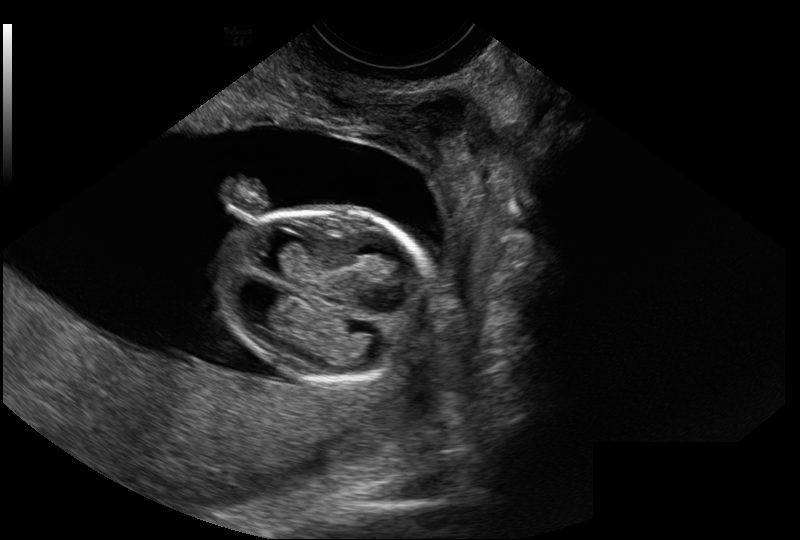
Fetal head ultrasound. Image width: 91.6 mm. Locate the fetal head and, if visible, the cavum septum pellucidum (CSP) and lateral ventricle (LV). Give bounding boxes as [x1,y1,x2,y2].

Head: [216,210,435,382]